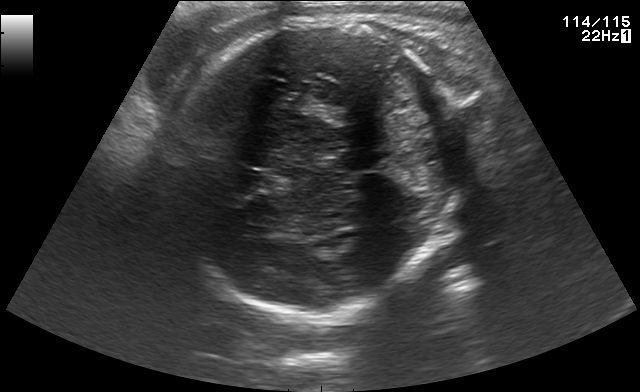
Fetal brain, trans-thalamic plane. Where is the fetal head?

Head bounding box: [166,24,466,313]